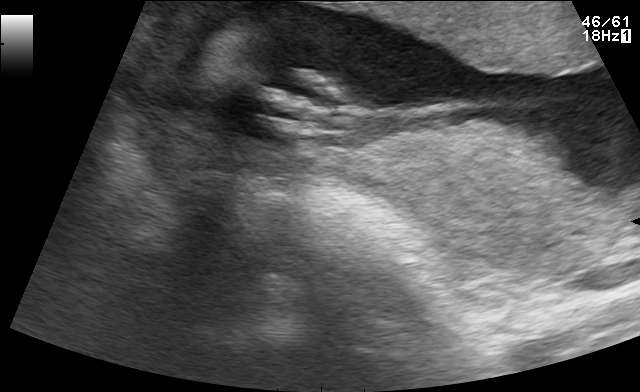
Which standard ultrasound plane is shown: fetal abdomen, fetal brain, fetal femur, fetal thorax, maternal cervix, or other? If it's fetal brain and one of the three standard brain planes (trans-thalamic, trans-cerebellum, trans-ventricular), name which.

Other